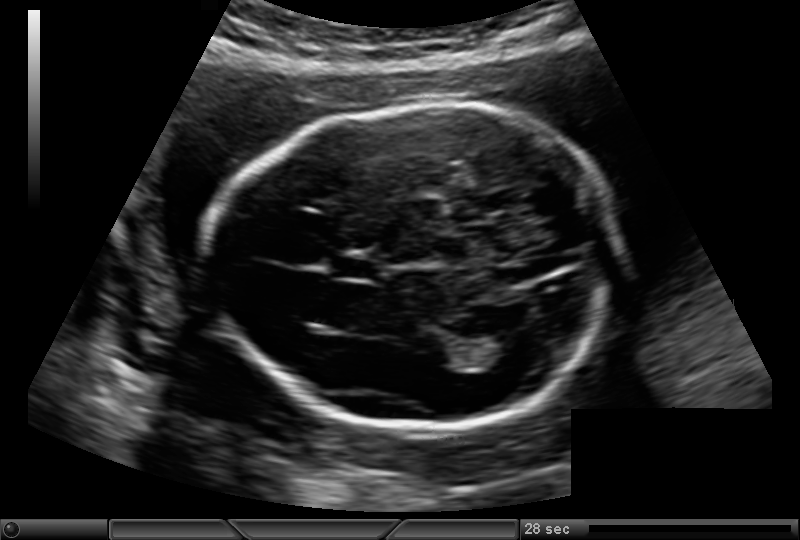
From this fetal ultrasound, estimate the head circumference (image width 117.2 mm).

Head circumference: 178.0 mm.